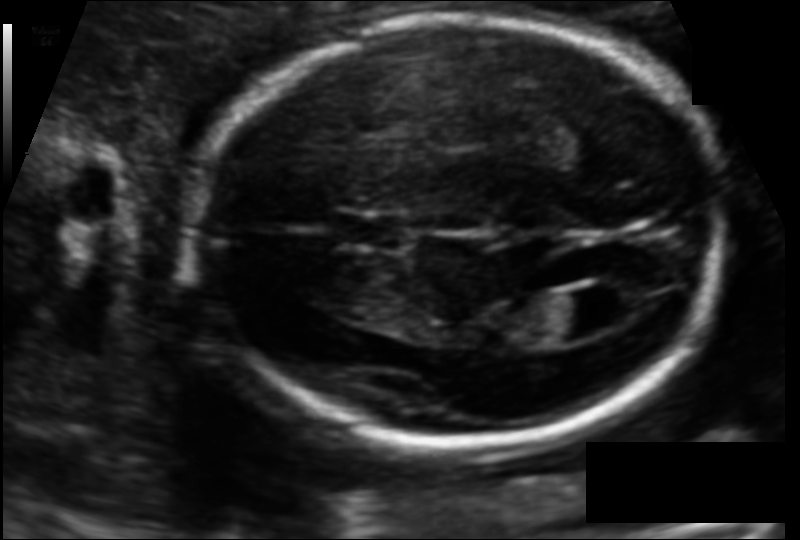
From this fetal ultrasound, estimate the head circumference (image width 90.0 mm).

Head circumference: 174.2 mm.